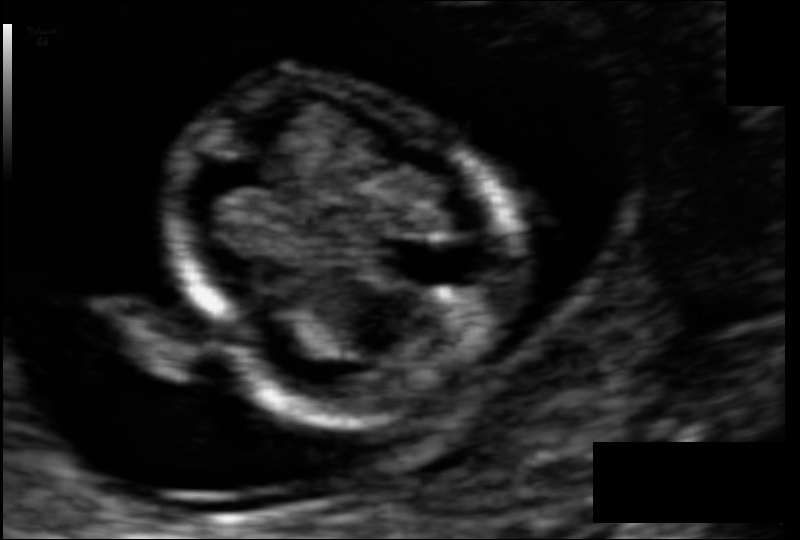
Fetal head ultrasound. Image width: 47.3 mm. Where is the fetal head?

Head bounding box: [165,75,513,416]